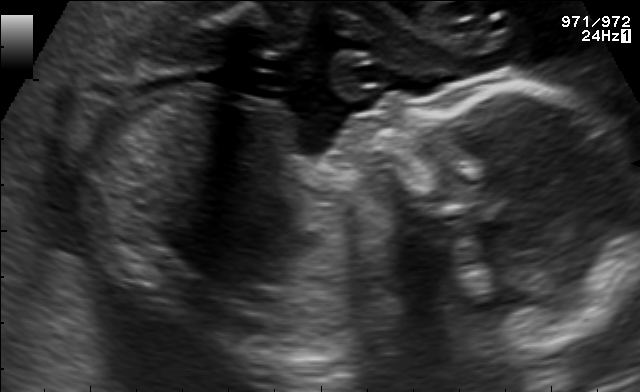
This is a 2D ultrasound frame. Does it show fetal abdomen, fetal brain, fetal femur, fetal thorax, maternal cervix, or other? If it's fetal brain and one of the three standard brain planes (trans-thalamic, trans-cerebellum, trans-ventricular), name which.

Other